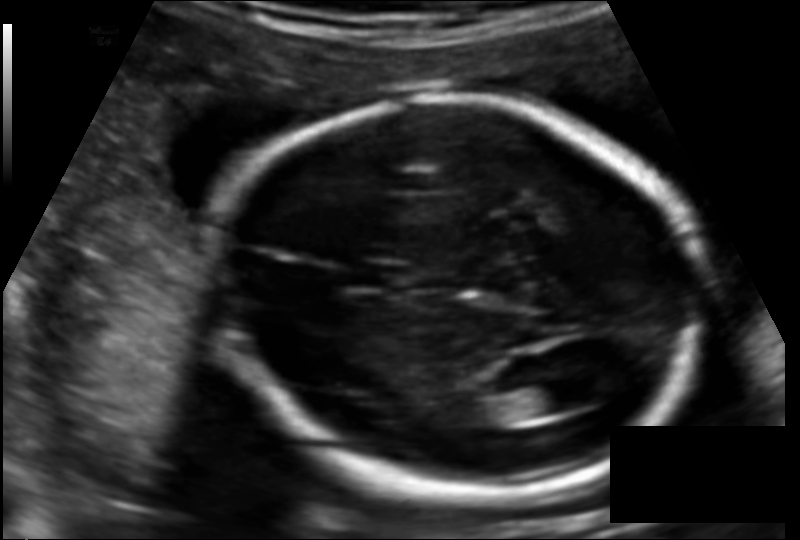
Measure the fetal head circumference shown in this ultrasound image. Image width: 99.4 mm.

Head circumference: 178.5 mm.